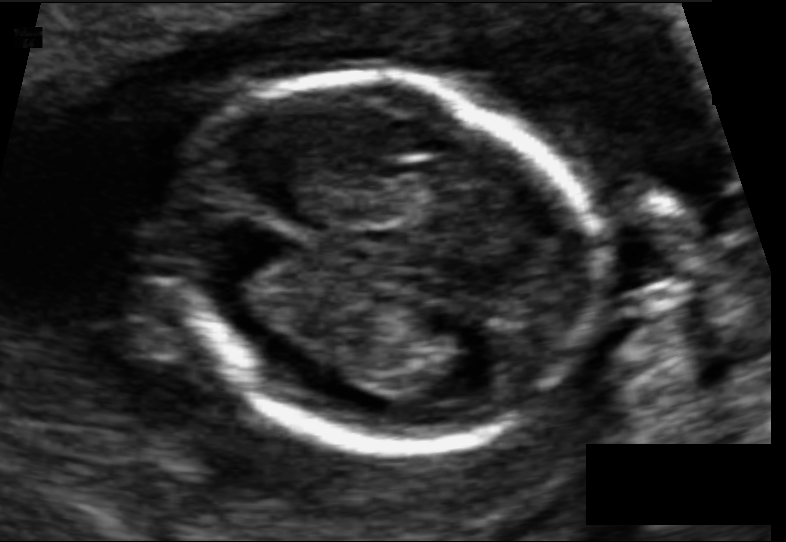
In this fetal head ultrasound, give the bounding box of the fetal head. Image width: 58.4 mm.

[170,76,596,453]